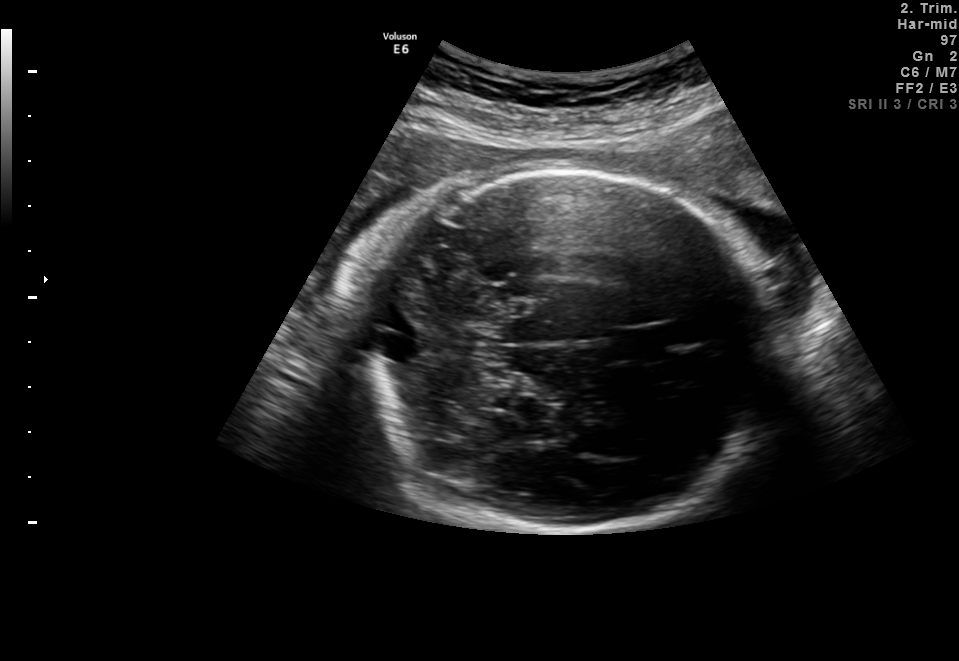
Fetal brain, trans-cerebellum plane. Locate the fetal head.

Head: [358,170,775,535]